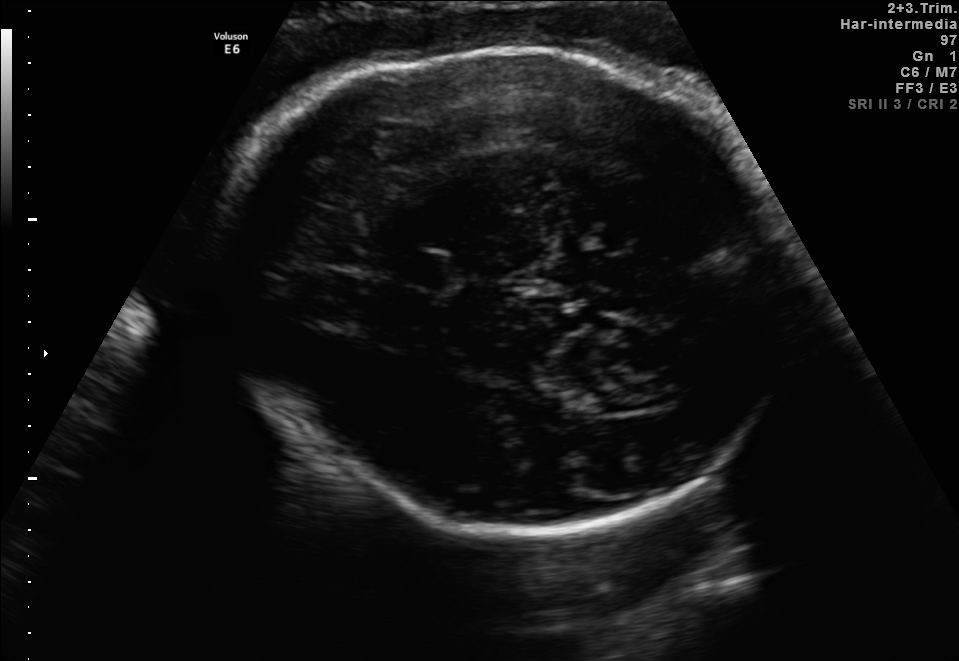
Fetal brain, trans-thalamic plane. Locate the cavum septum pellucidum.

CSP: [403,252,452,290]